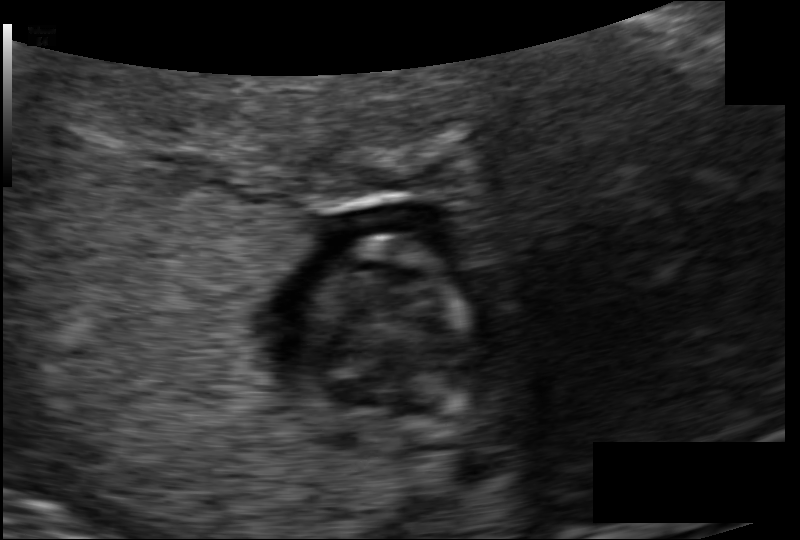
Measure the fetal head circumference shown in this ultrasound image. Image width: 78.7 mm.

Head circumference: 62.5 mm.